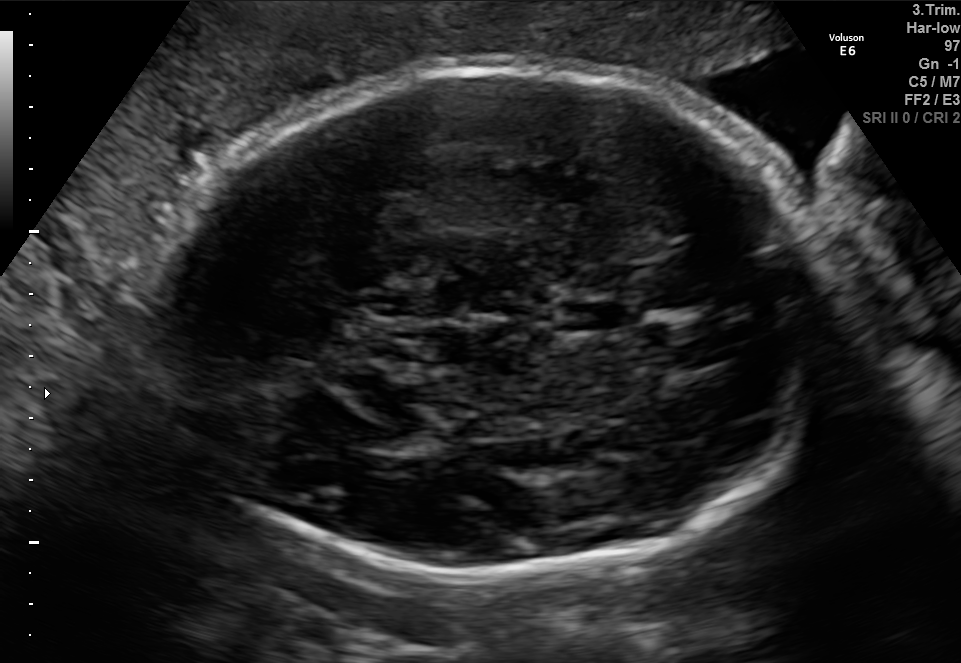
In this fetal brain, trans-thalamic plane, give the bounding box of the cavum septum pellucidum.

[555,300,625,332]